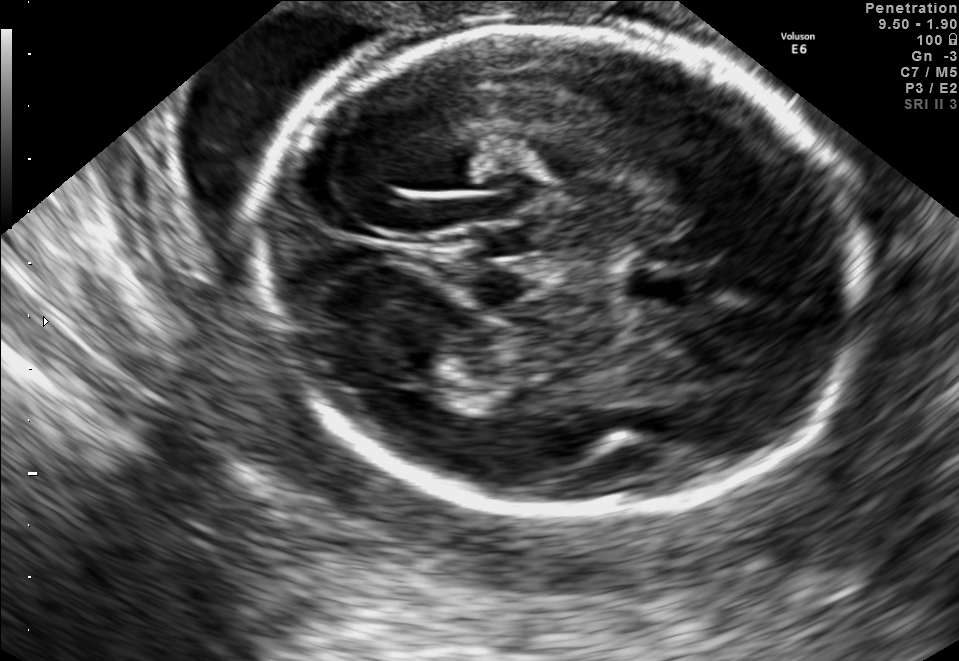
Fetal brain, trans-thalamic plane. Locate the cavum septum pellucidum.

CSP: [627,267,691,306]